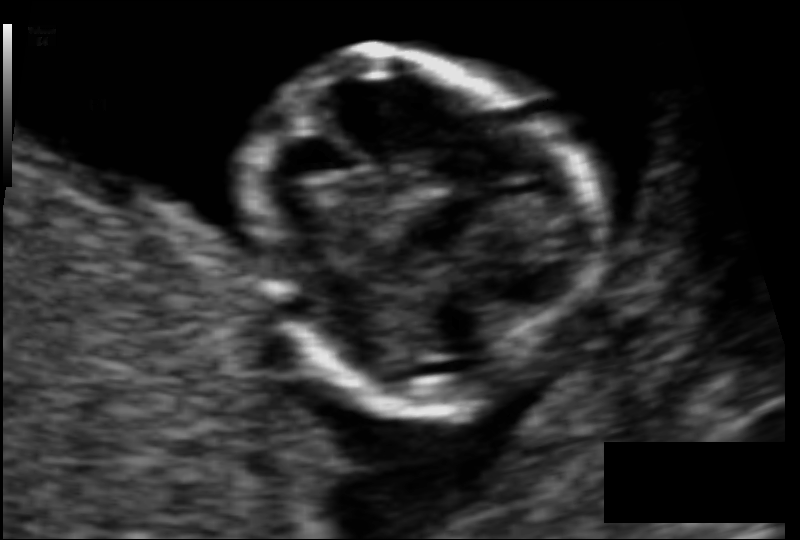
Estimate the fetal head circumference from this 2D ultrasound.

Head circumference: 75.8 mm (image width 54.6 mm).